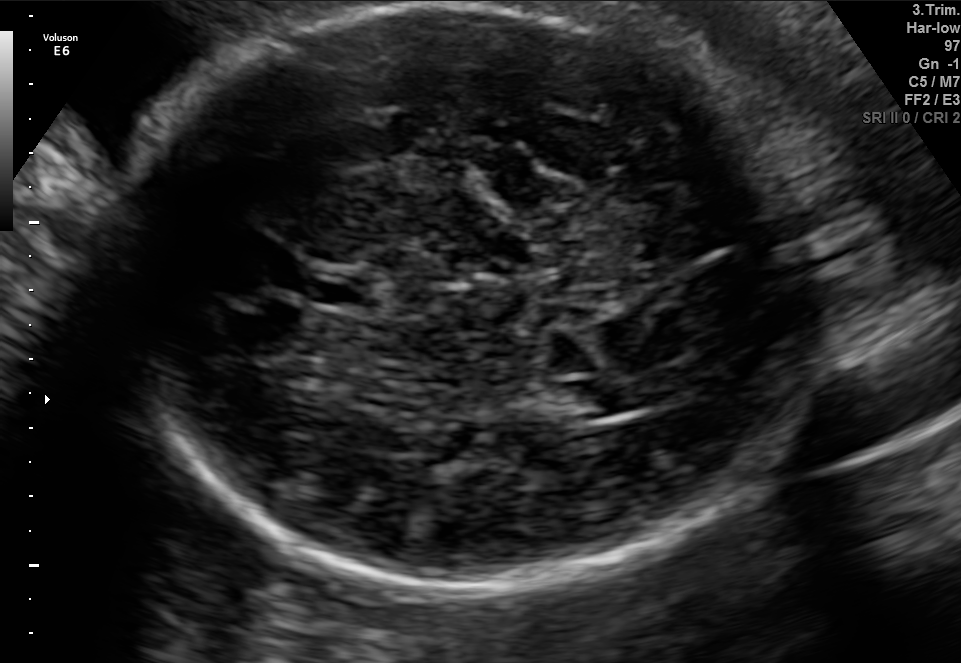
In this fetal brain, trans-ventricular plane, give the bounding box of the fetal head.

[84,4,845,601]